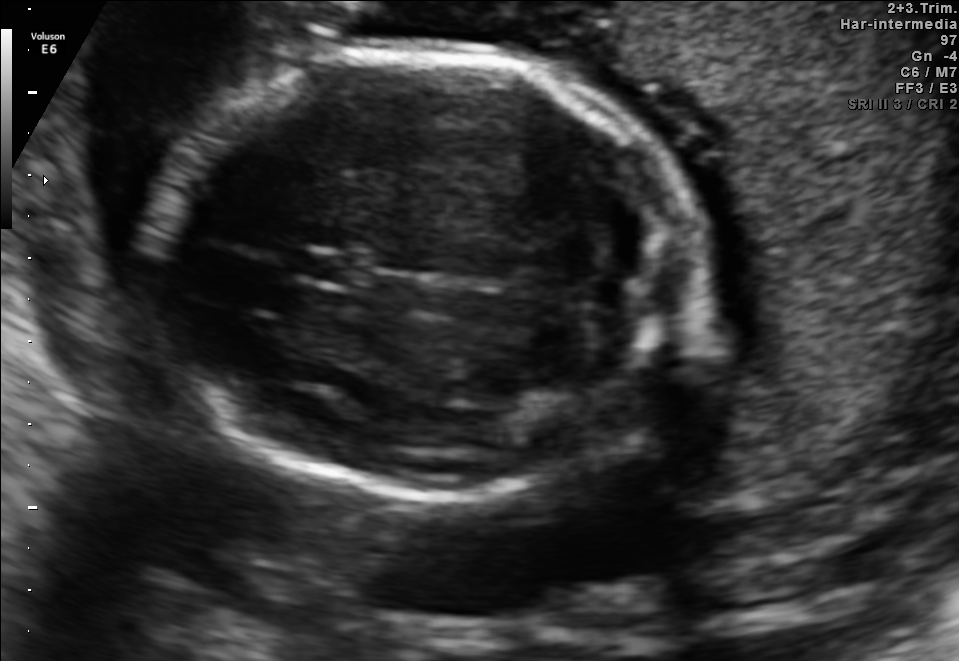
Fetal brain, trans-cerebellum plane. Where is the cavum septum pellucidum?

CSP bounding box: [288,243,366,291]